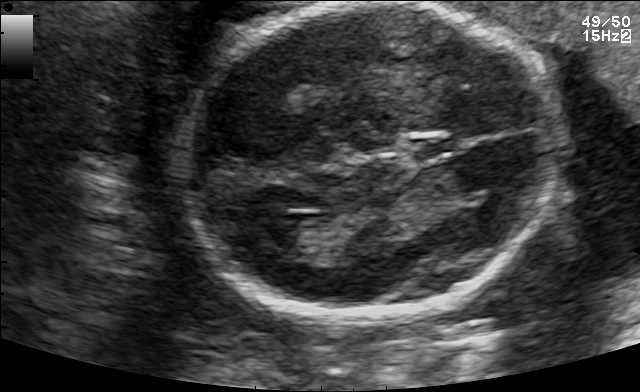
Which standard ultrasound plane is shown: fetal abdomen, fetal brain, fetal femur, fetal thorax, maternal cervix, or other? If it's fetal brain and one of the three standard brain planes (trans-thalamic, trans-cerebellum, trans-ventricular), name which.

Fetal brain (trans-ventricular plane)